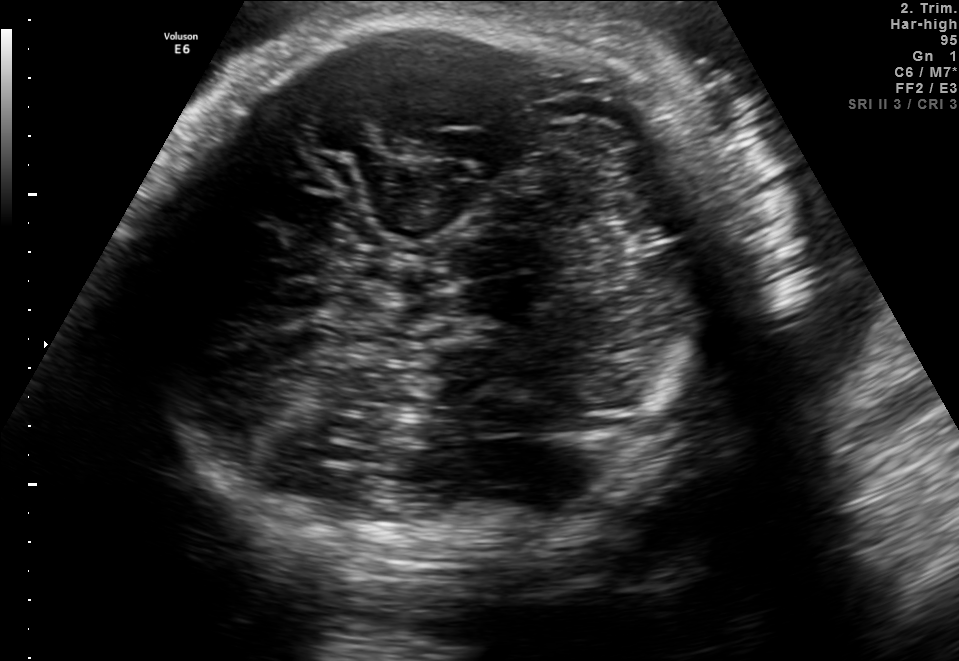
In this fetal brain, trans-thalamic plane, give the bounding box of the fetal head.

[133,15,742,570]